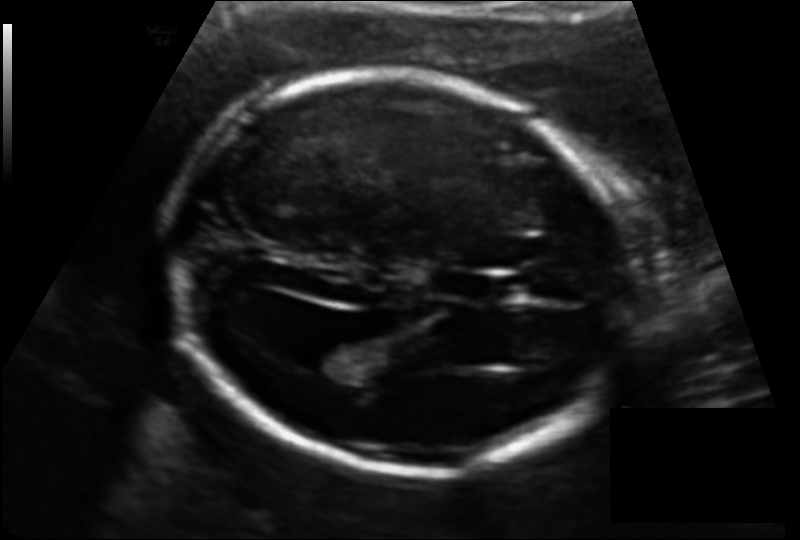
Fetal head ultrasound. Image width: 104.7 mm. Where is the lateral ventricle?

Lateral ventricle bounding box: [288,329,364,383]